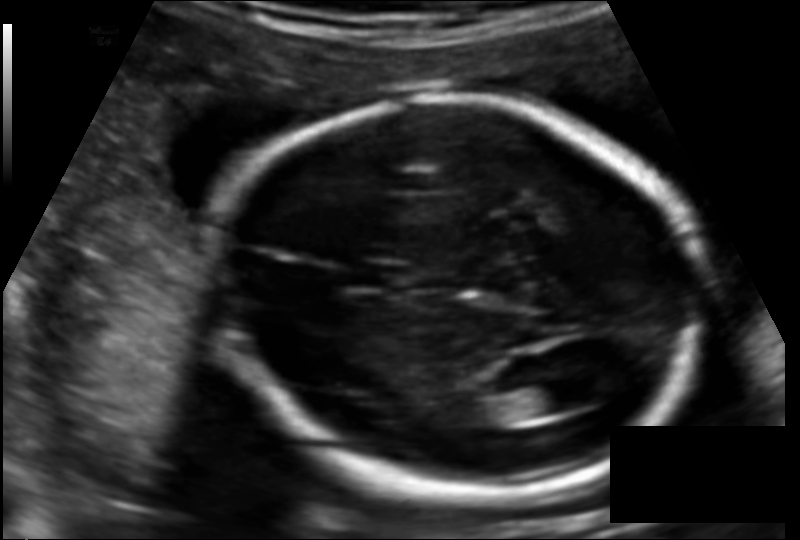
In this fetal head ultrasound, give the bounding box of the lateral ventricle. Image width: 99.4 mm.

[501,375,579,424]